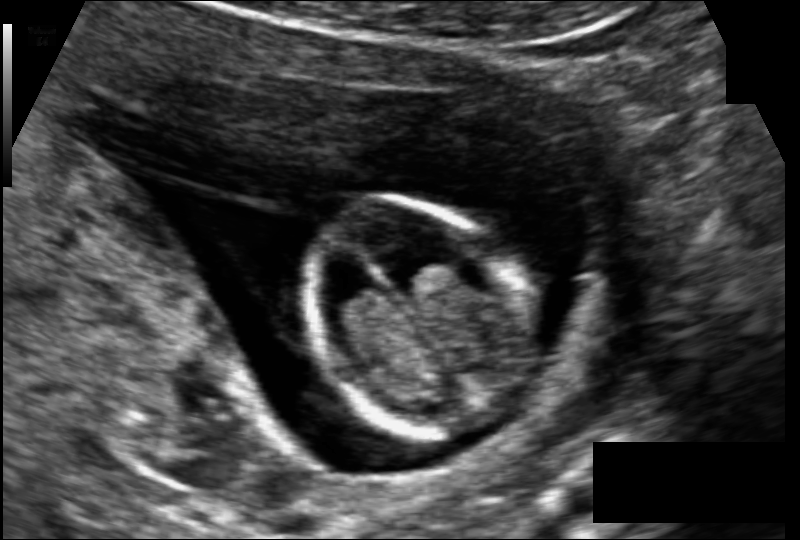
Fetal head ultrasound. Image width: 81.3 mm. Locate the fetal head.

Head: [299,203,535,436]